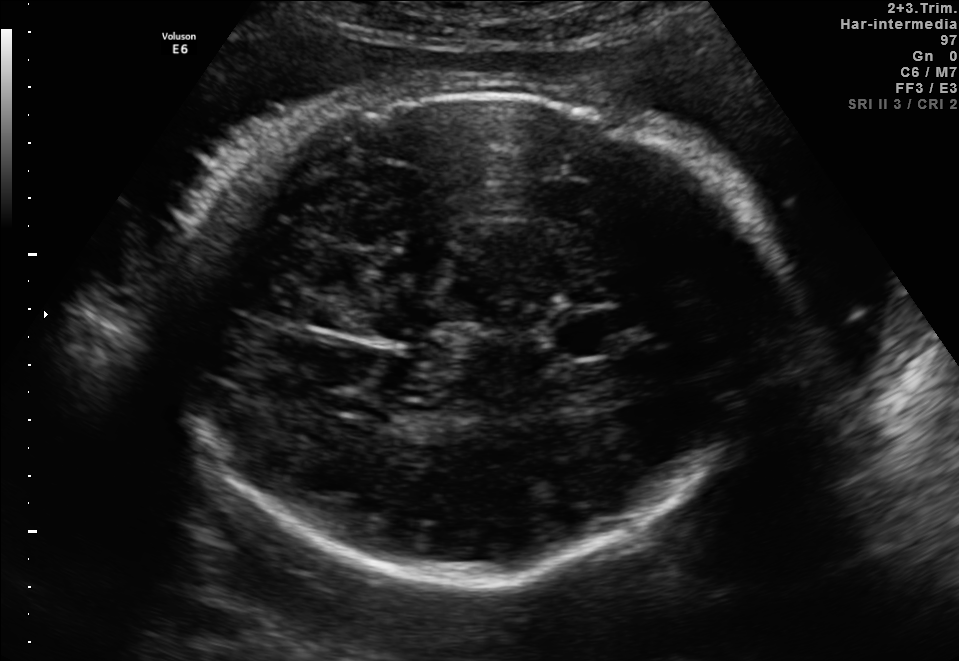
In this fetal brain, trans-thalamic plane, give bounding boxes for the head outline, cavum septum pellucidum (CSP), and lateral ventricle (LV), where visible.

Head: [157,90,776,583]
CSP: [554,303,628,359]
Lateral ventricle: [314,385,387,425]